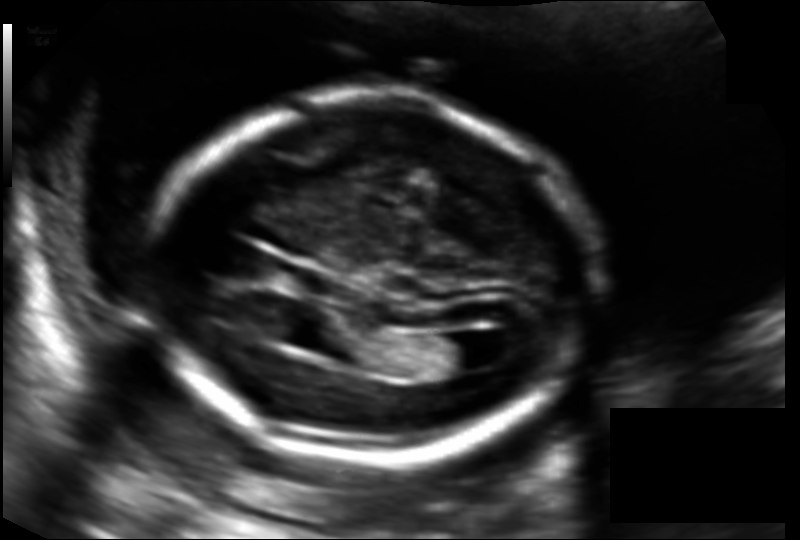
Fetal head ultrasound. Image width: 104.2 mm. Locate the lateral ventricle.

Lateral ventricle: [435,331,493,374]